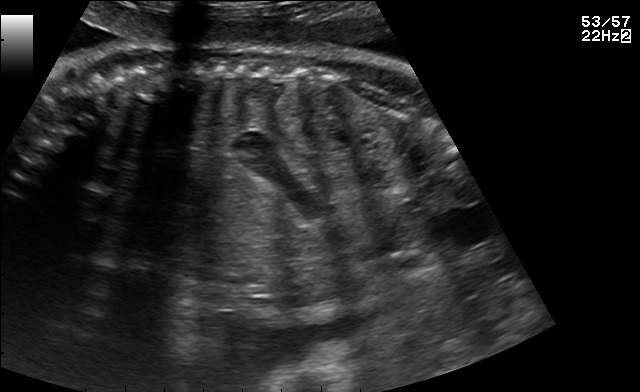
This is a 2D ultrasound frame. Does it show fetal abdomen, fetal brain, fetal femur, fetal thorax, maternal cervix, or other? If it's fetal brain and one of the three standard brain planes (trans-thalamic, trans-cerebellum, trans-ventricular), name which.

Other